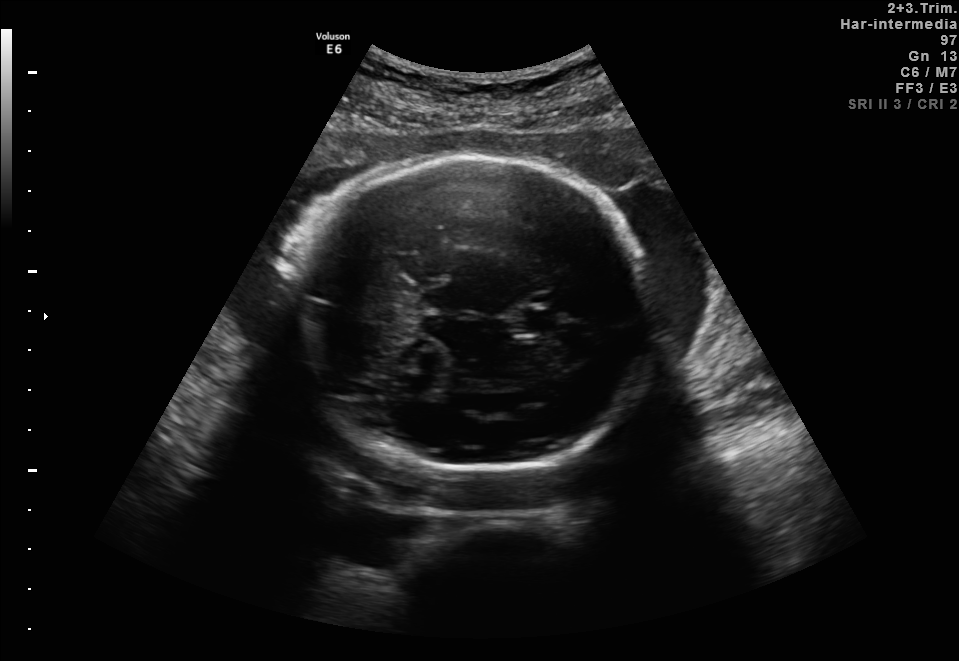
In this fetal brain, trans-thalamic plane, give the bounding box of the fetal head.

[293,155,658,468]